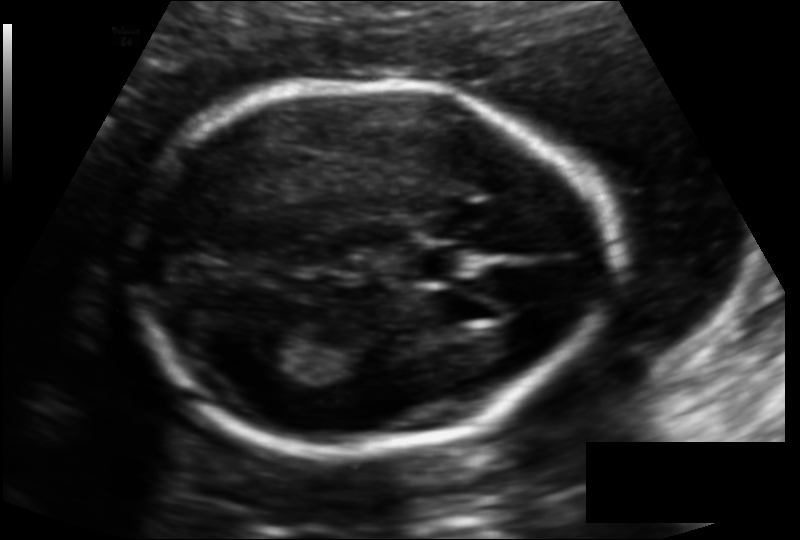
Fetal head ultrasound. Image width: 96.8 mm. Where is the lateral ventricle?

Lateral ventricle bounding box: [248,326,307,367]